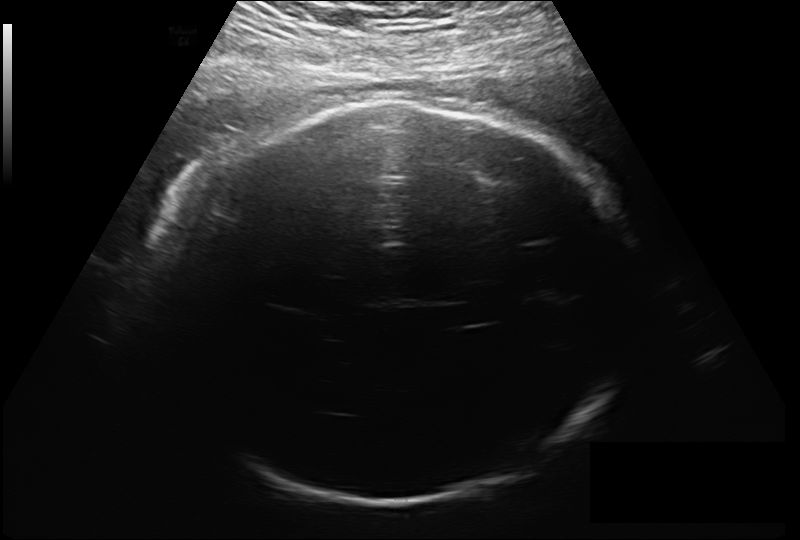
In this fetal head ultrasound, give bounding boxes for the head outline, cavum septum pellucidum (CSP), and lateral ventricle (LV), where visible. Image width: 170.5 mm.

Head: [164,100,629,506]